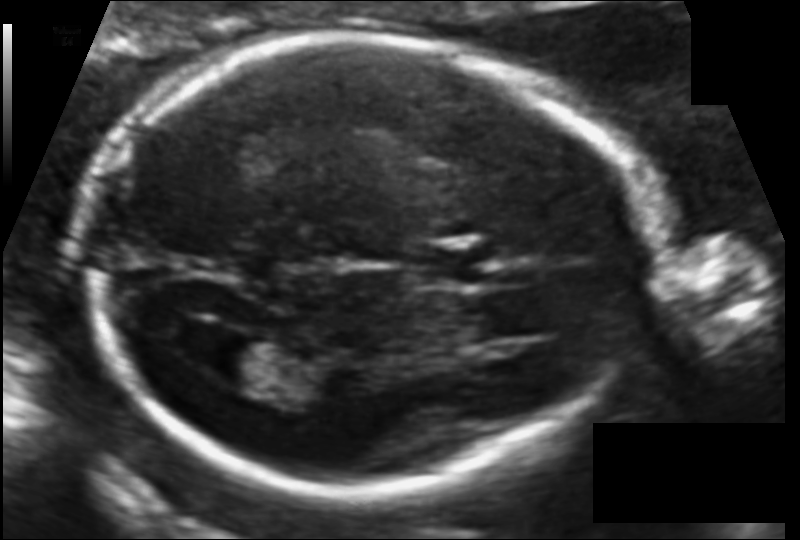
Measure the fetal head circumference shown in this ultrasound image. Image width: 87.0 mm.

Head circumference: 179.0 mm.